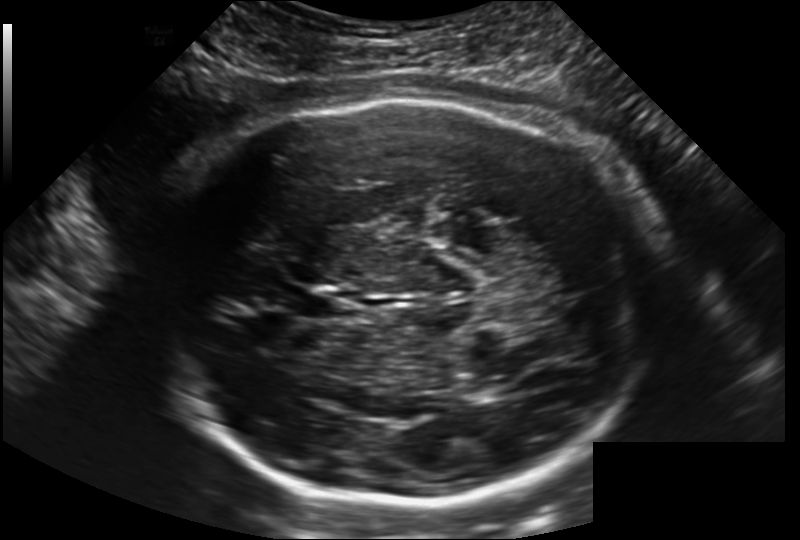
What is the fetal head circumference? Image width is 161.6 mm.

294.5 mm